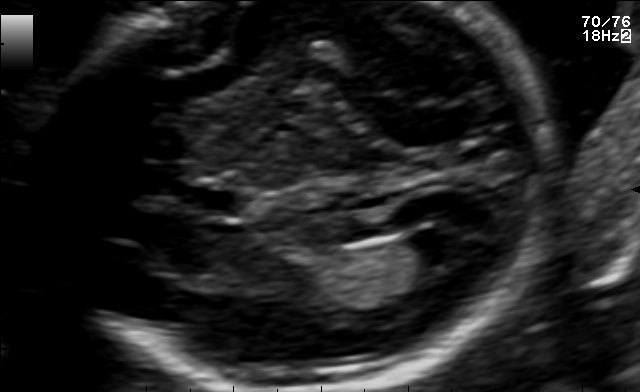
In this fetal brain, trans-ventricular plane, give bounding boxes for the cavum septum pellucidum (CSP) and lateral ventricle (LV), where visible.

CSP: [191,191,241,216]
Lateral ventricle: [410,217,481,269]